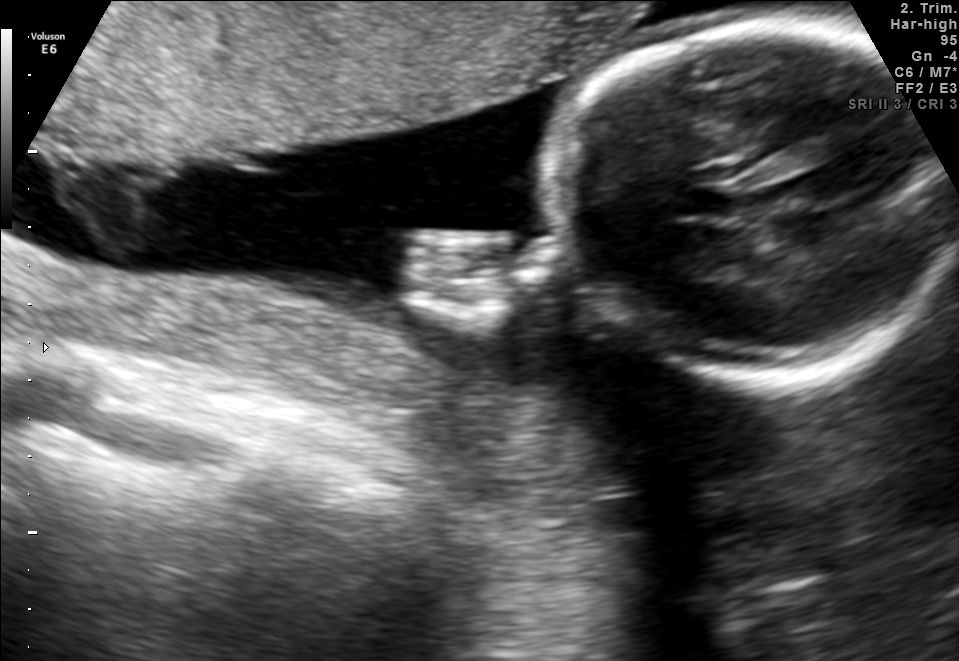
Classify this ultrasound image as one of these — fetal abdomen, fetal brain, fetal femur, fetal thorax, maternal cervix, or other. If it's fetal brain and one of the three standard brain planes (trans-thalamic, trans-cerebellum, trans-ventricular), name which.

Other